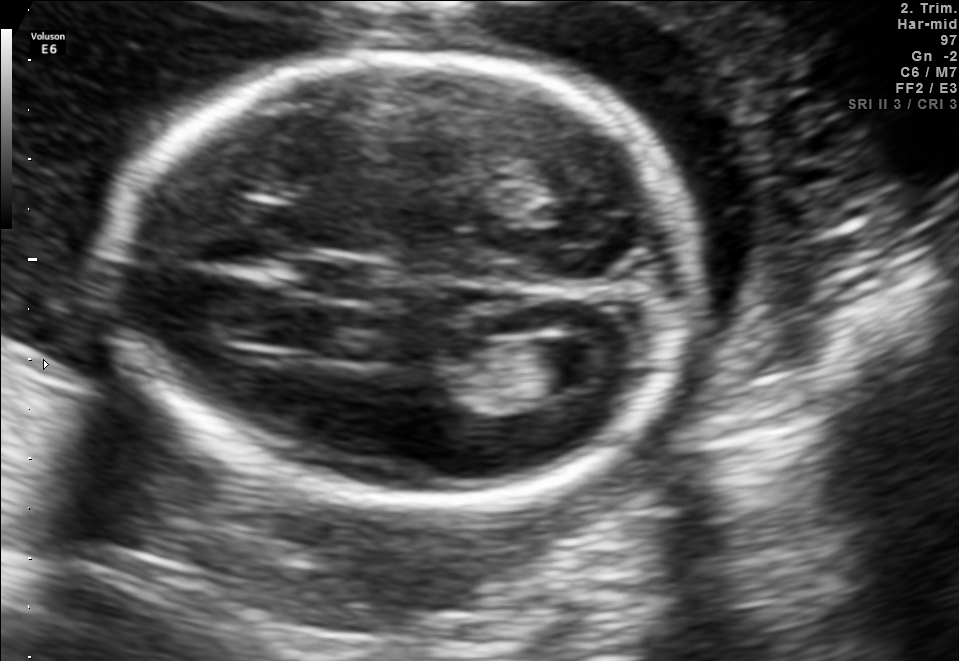
Fetal brain, trans-ventricular plane. Where is the fetal head?

Head bounding box: [94,44,711,521]